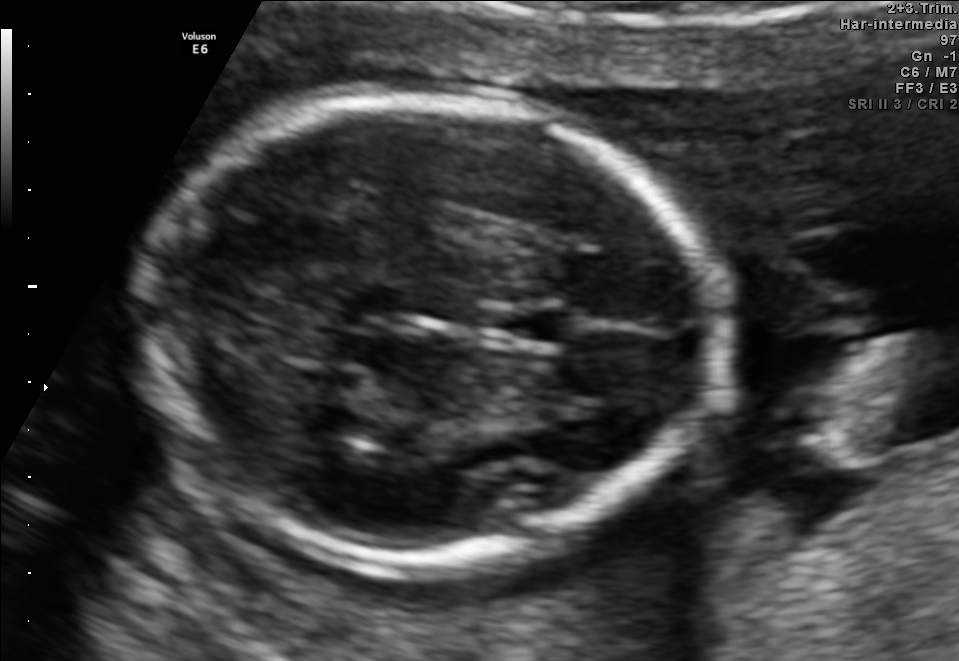
In this fetal brain, trans-thalamic plane, give the bounding box of the cavum septum pellucidum.

[496,308,573,344]